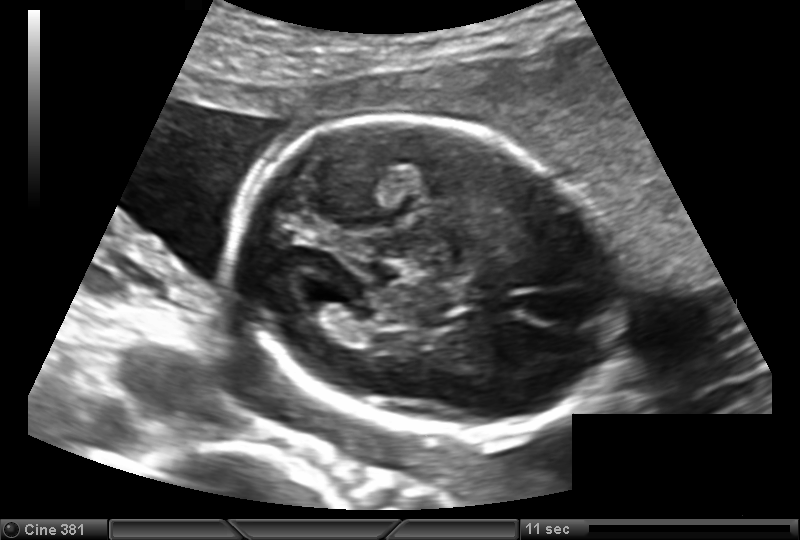
Measure the fetal head circumference shown in this ultrasound image. Image width: 111.0 mm.

Head circumference: 161.7 mm.